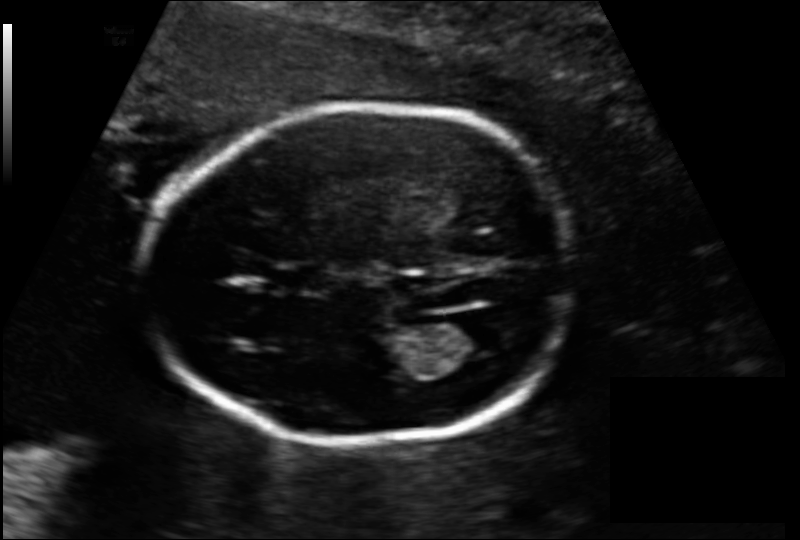
Estimate the fetal head circumference from this 2D ultrasound.

Head circumference: 171.1 mm (image width 109.4 mm).